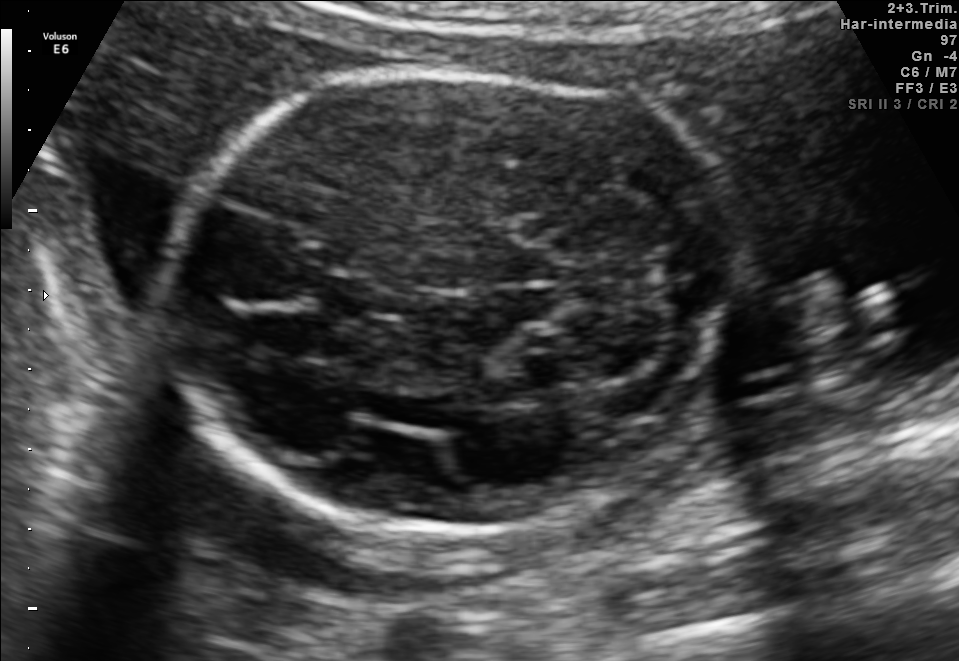
Fetal brain, trans-cerebellum plane. Give [x1,y1,x2,y2] bounding boxes for each visible structure among: fetal head, CSP, LV.

Head: [164,62,741,529]
CSP: [321,271,390,317]